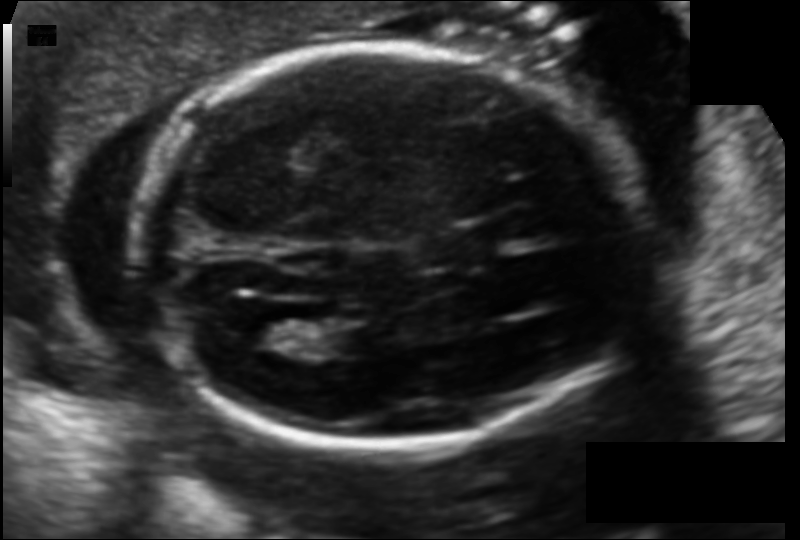
In this fetal head ultrasound, give the bounding box of the lateral ventricle. Image width: 96.5 mm.

[243,314,301,353]